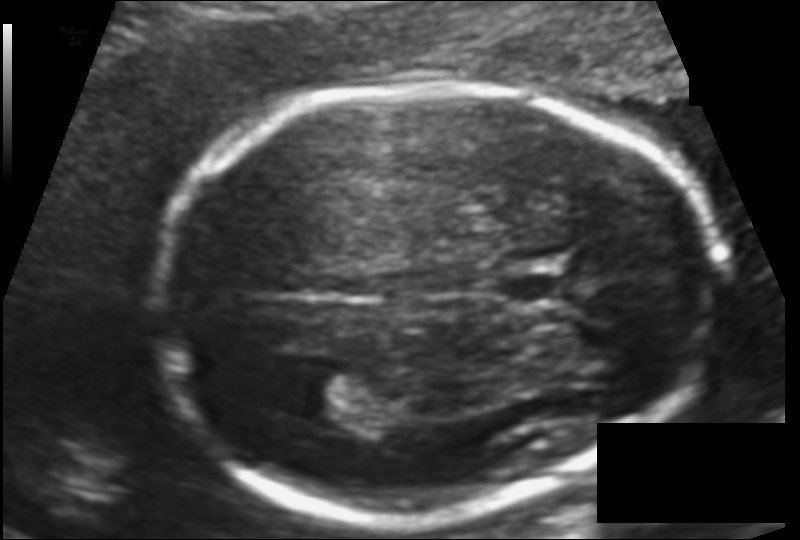
Fetal head ultrasound. Image width: 87.8 mm. Where is the cavum septum pellucidum?

CSP bounding box: [501,269,574,307]